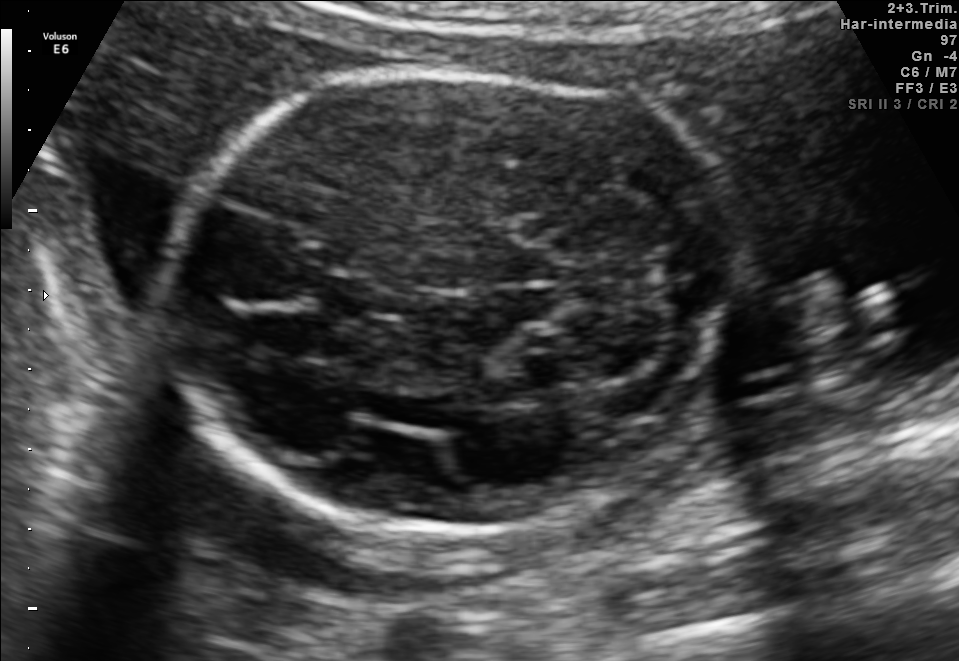
In this fetal brain, trans-cerebellum plane, give the bounding box of the cavum septum pellucidum.

[321,271,390,317]